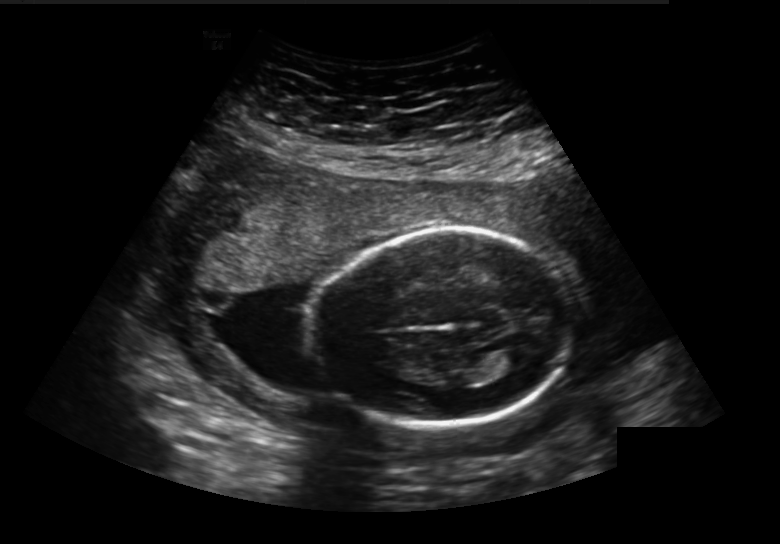
Measure the fetal head circumference shown in this ultrasound image. Image width: 184.0 mm.

Head circumference: 176.3 mm.